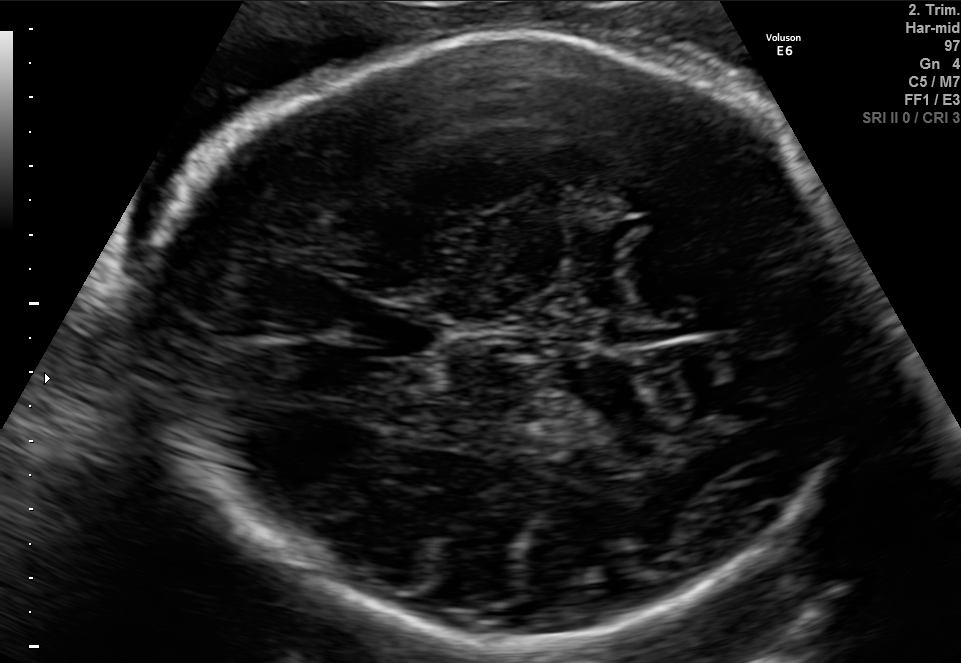
Fetal brain, trans-thalamic plane. Give [x1,y1,x2,y2] bounding boxes for each visible structure among: fetal head, CSP, LV.

Head: [148,31,861,648]
CSP: [361,304,444,363]